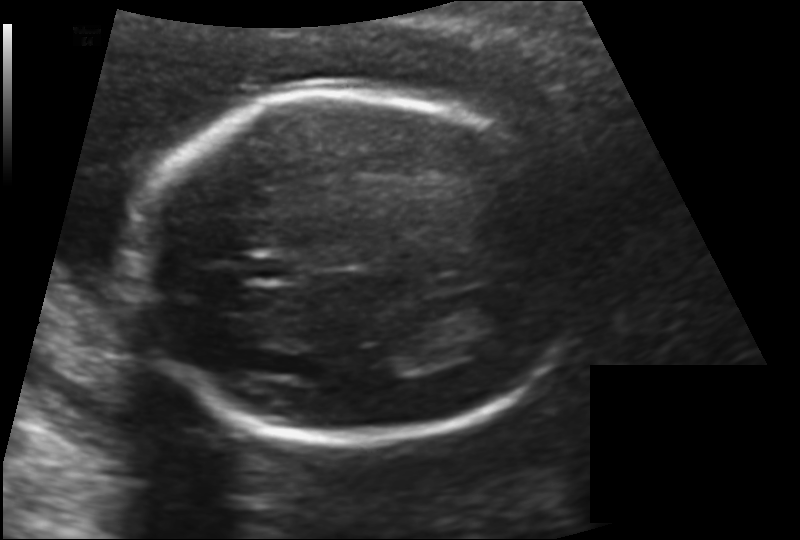
Fetal head ultrasound. Image width: 113.8 mm. Where is the cavum septum pellucidum?

CSP bounding box: [244,254,294,282]